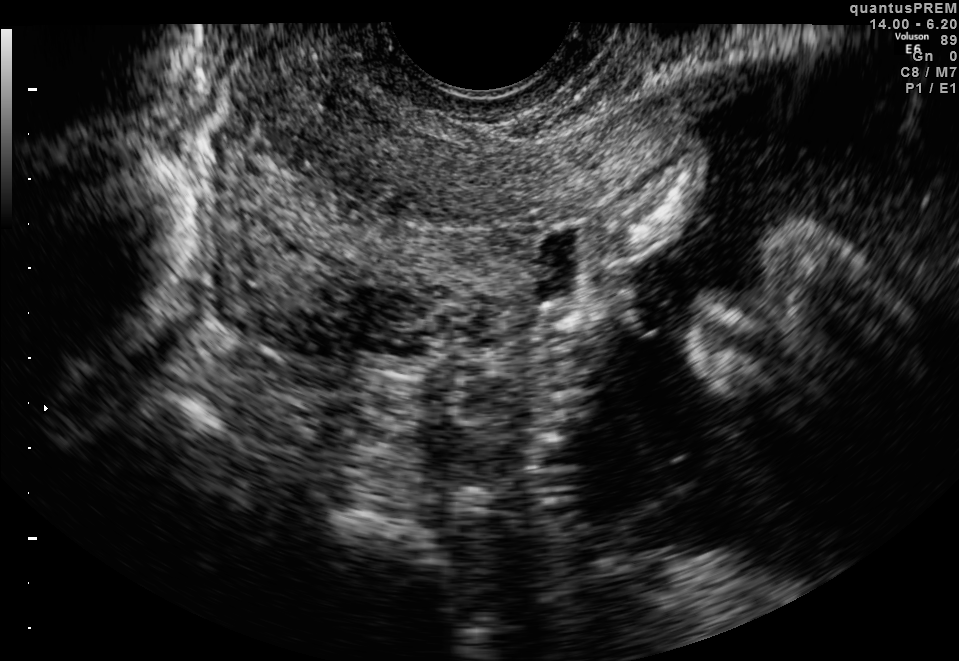
This is a 2D ultrasound frame. Does it show fetal abdomen, fetal brain, fetal femur, fetal thorax, maternal cervix, or other? If it's fetal brain and one of the three standard brain planes (trans-thalamic, trans-cerebellum, trans-ventricular), name which.

Maternal cervix